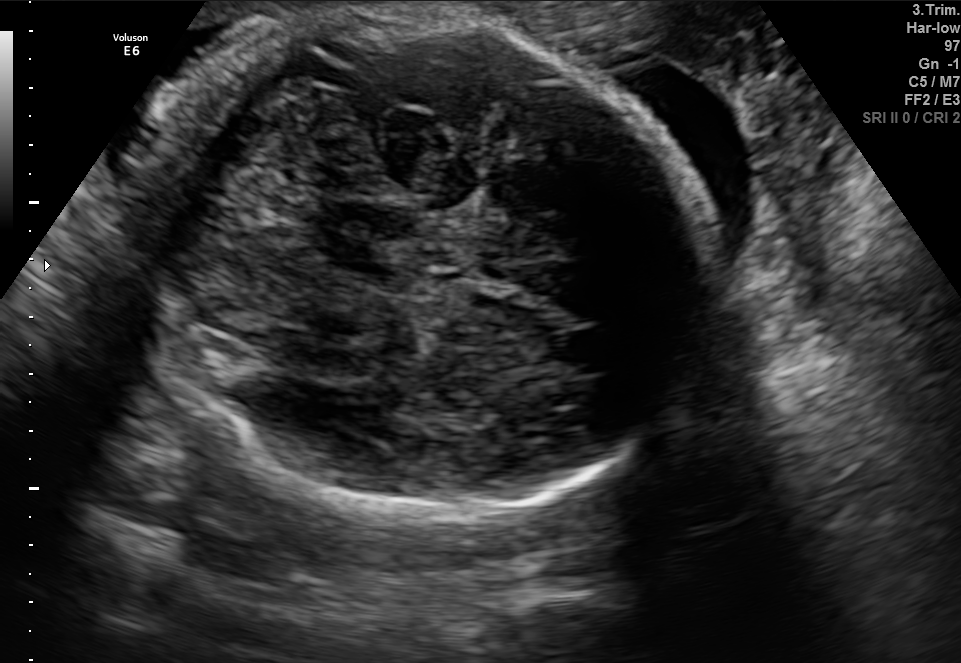
Fetal brain, trans-cerebellum plane. Where is the fetal head?

Head bounding box: [118,17,698,510]